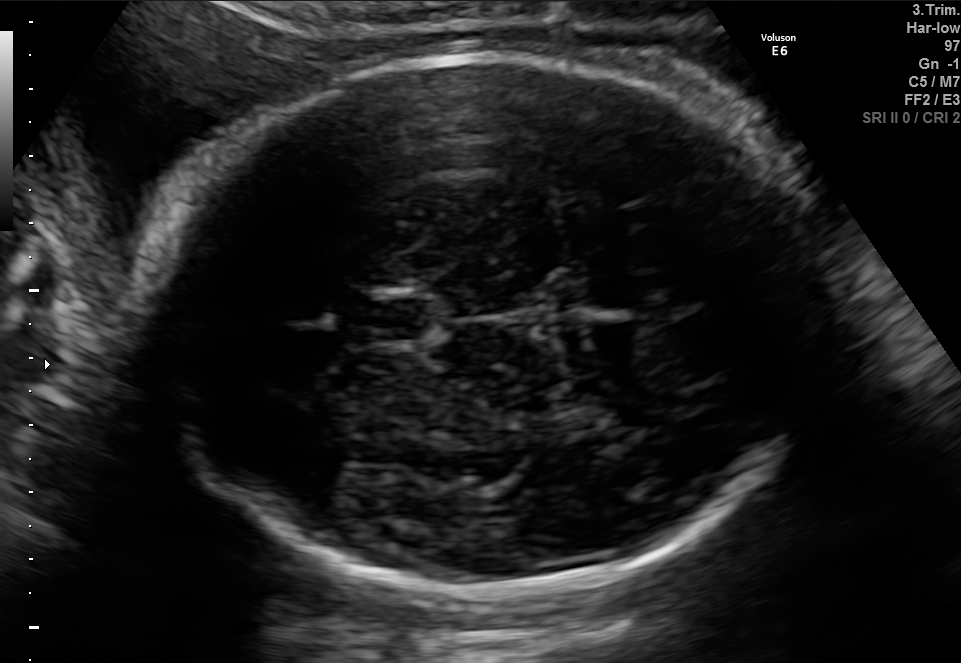
Fetal brain, trans-thalamic plane. Give [x1,y1,x2,y2] bounding boxes for each visible structure among: fetal head, CSP, LV.

Head: [155,55,822,586]
CSP: [366,299,429,340]